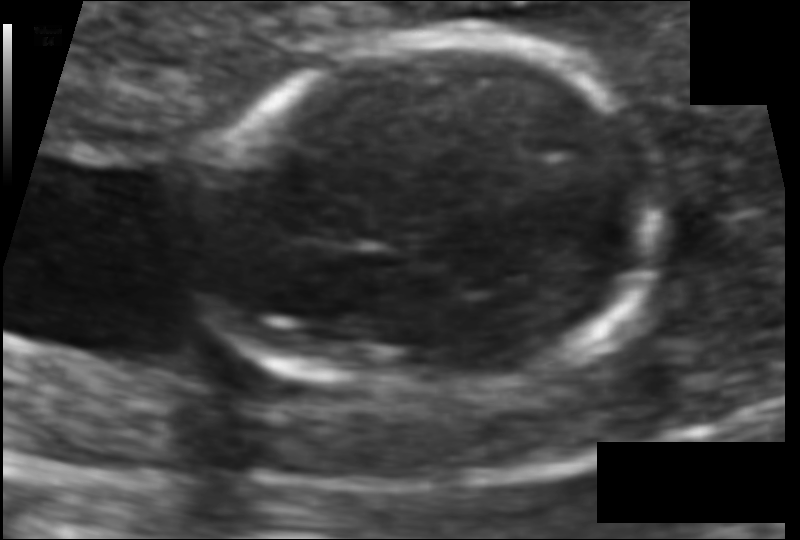
From this fetal ultrasound, estimate the head circumference (image width 62.9 mm).

Head circumference: 104.9 mm.